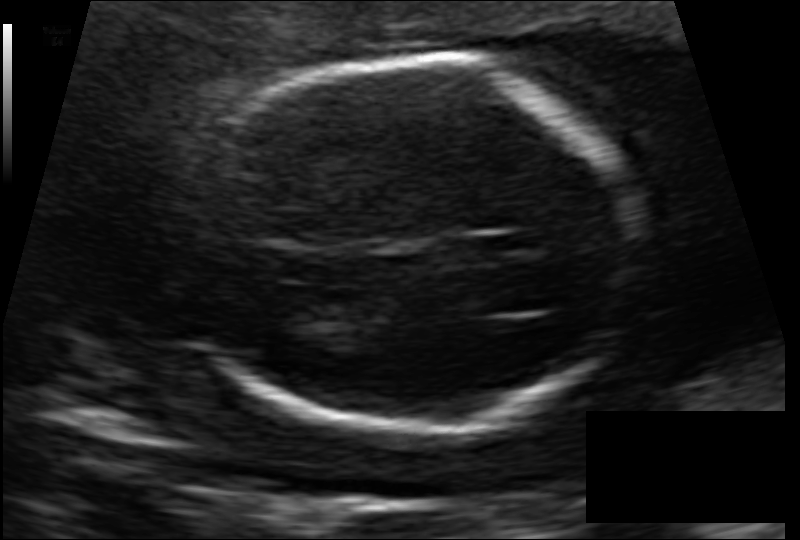
In this fetal head ultrasound, give bounding boxes for the head outline, cavum septum pellucidum (CSP), and lateral ventricle (LV), where visible. Image width: 103.2 mm.

Head: [191,57,636,439]